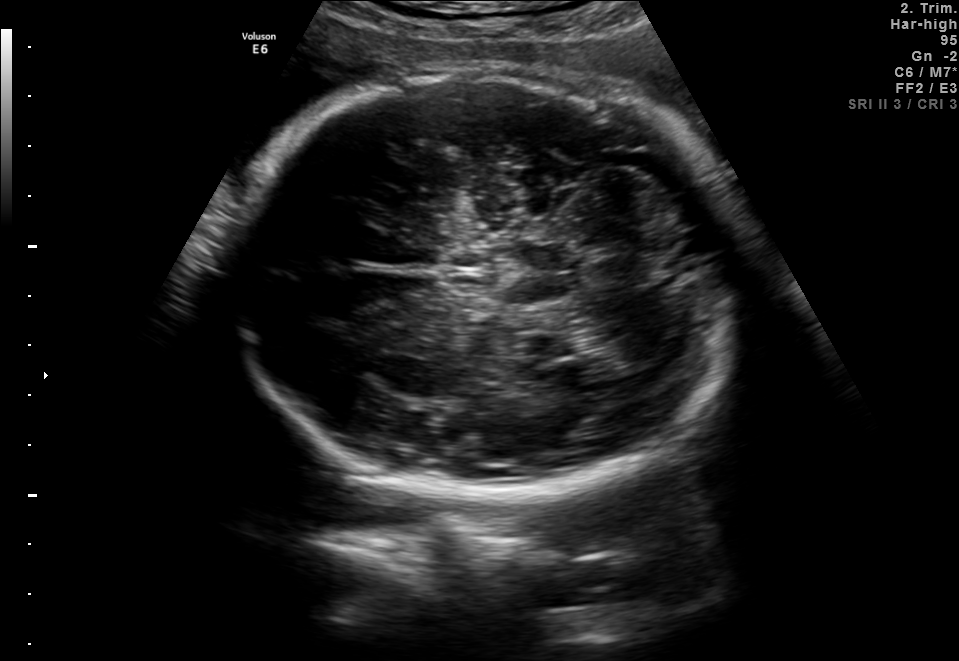
In this fetal brain, trans-cerebellum plane, give bounding boxes for the head outline, cavum septum pellucidum (CSP), and lateral ventricle (LV), where visible.

Head: [233,69,736,496]